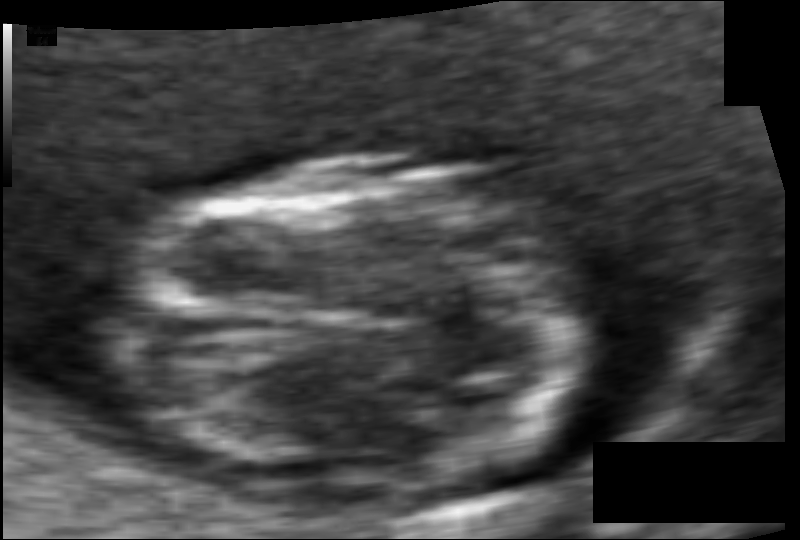
Measure the fetal head circumference shown in this ultrasound image. Image width: 39.5 mm.

Head circumference: 65.8 mm.